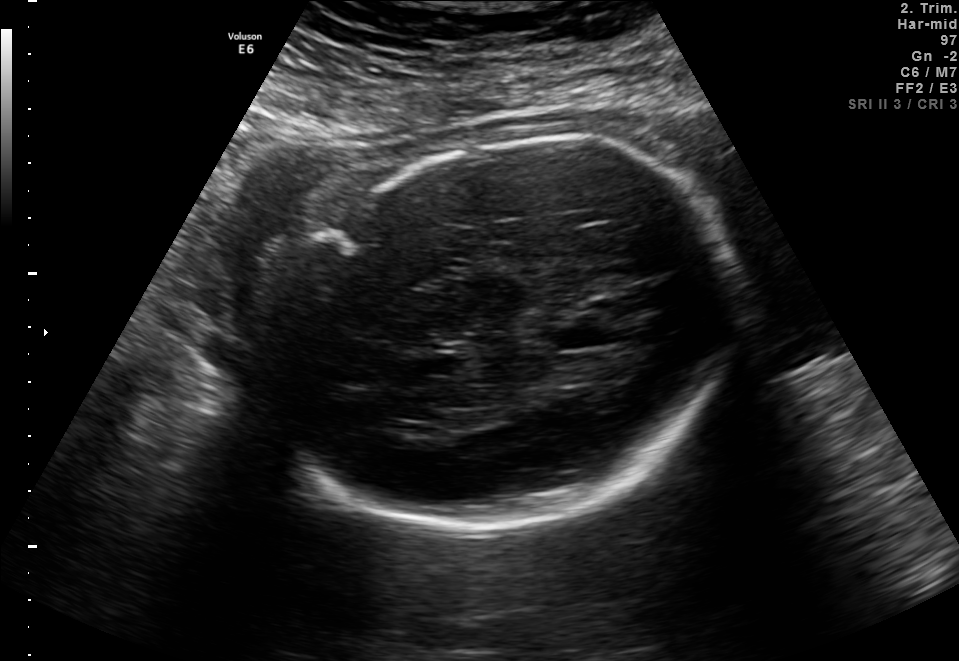
Fetal brain, trans-thalamic plane. Give [x1,y1,x2,y2] bounding boxes for each visible structure among: fetal head, CSP, LV.

Head: [256,135,745,536]